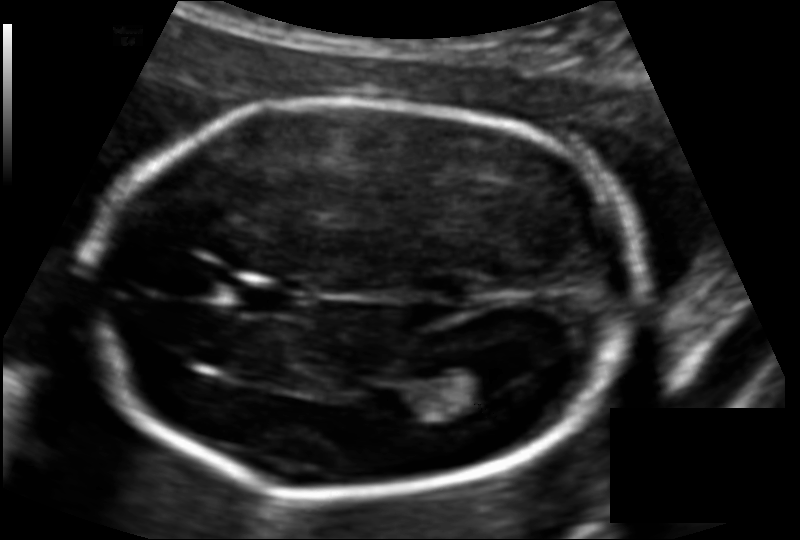
Fetal head ultrasound. Image width: 93.9 mm. Locate the lateral ventricle.

Lateral ventricle: [423,347,516,417]